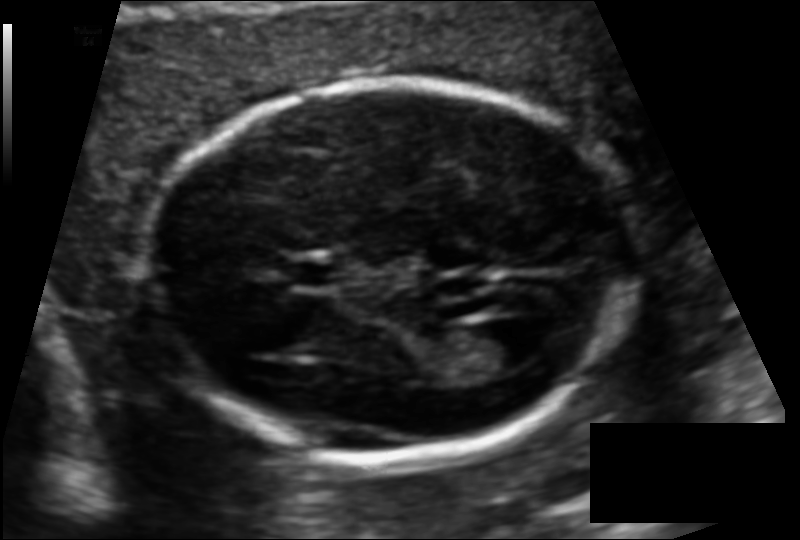
Fetal head ultrasound. Image width: 88.0 mm. Locate the lateral ventricle.

Lateral ventricle: [462,311,551,378]